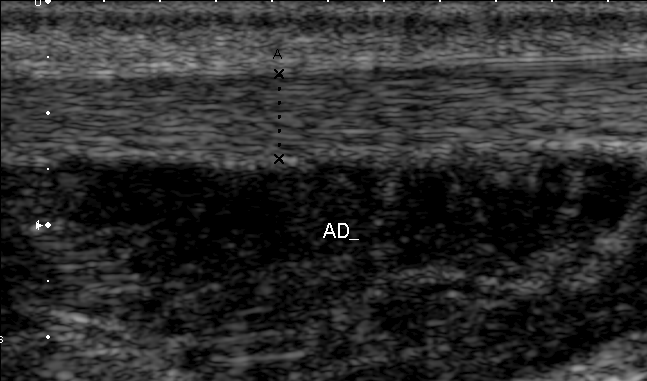
Which standard ultrasound plane is shown: fetal abdomen, fetal brain, fetal femur, fetal thorax, maternal cervix, or other? If it's fetal brain and one of the three standard brain planes (trans-thalamic, trans-cerebellum, trans-ventricular), name which.

Other